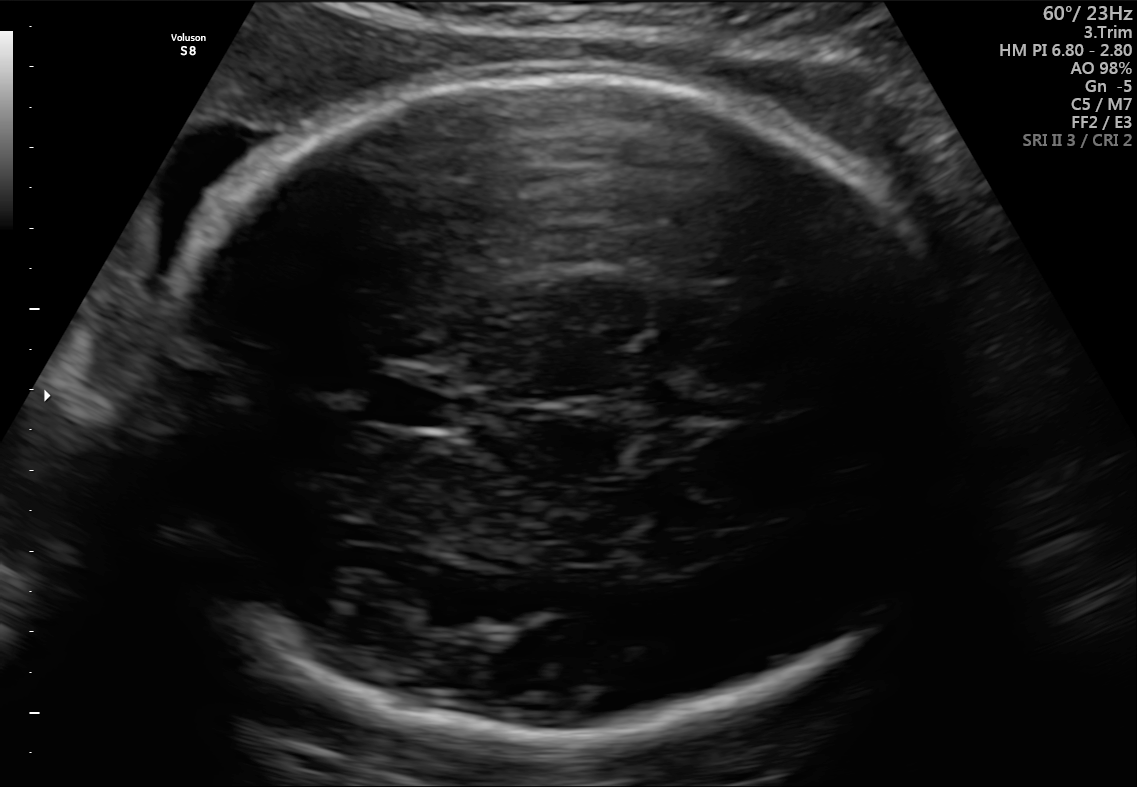
Fetal brain, trans-thalamic plane. Locate the fetal head and, if visible, the cavum septum pellucidum (CSP) and lateral ventricle (LV). Give bounding boxes as [x1,y1,x2,y2].

Head: [159,75,964,743]
CSP: [366,376,457,431]